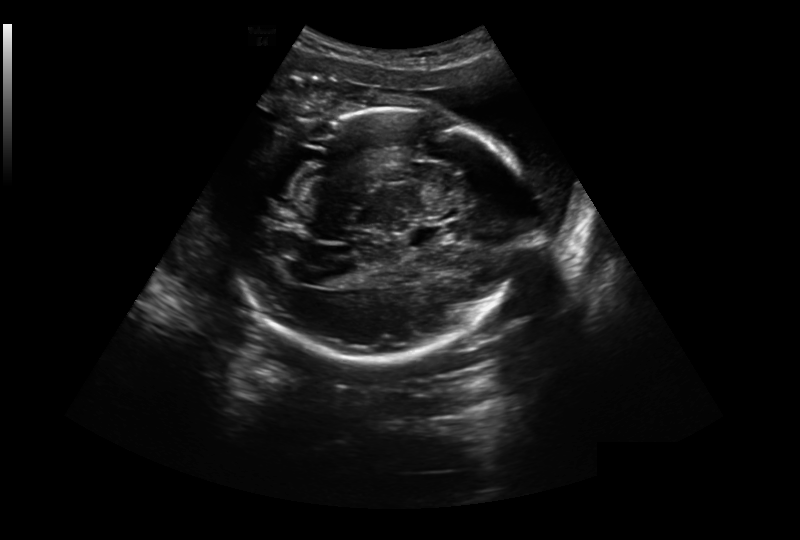
In this fetal head ultrasound, give the bounding box of the lateral ventricle. Image width: 243.0 mm.

[322,271,353,288]